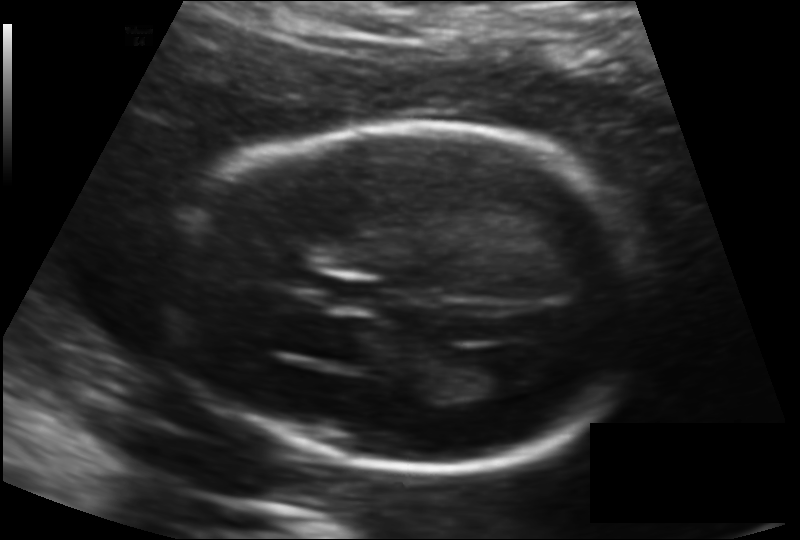
In this fetal head ultrasound, give the bounding box of the lateral ventricle. Image width: 108.1 mm.

[470,359,521,397]